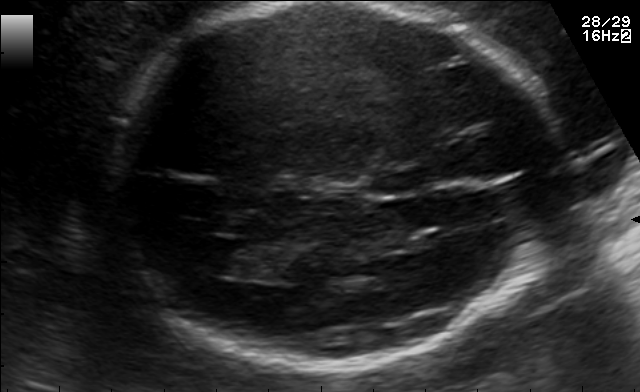
Fetal brain, trans-ventricular plane. Where is the fetal head?

Head bounding box: [89,2,581,378]